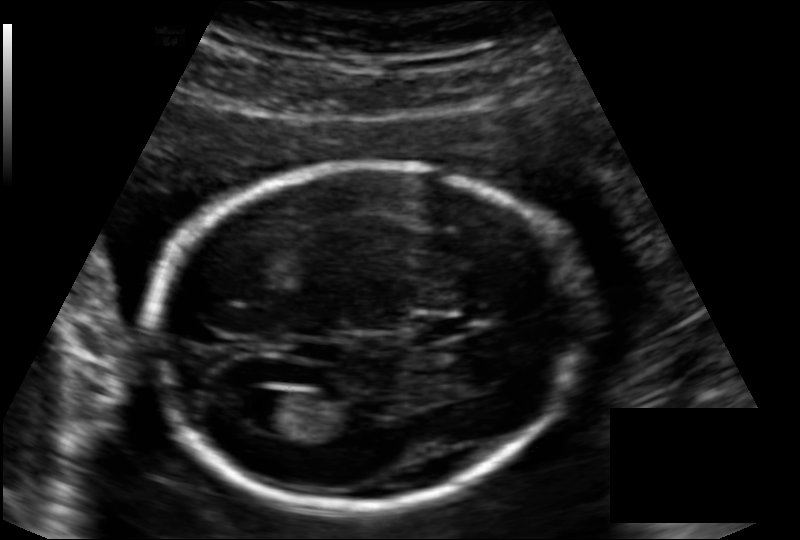
From this fetal ultrasound, estimate the head circumference (image width 108.5 mm).

Head circumference: 173.3 mm.